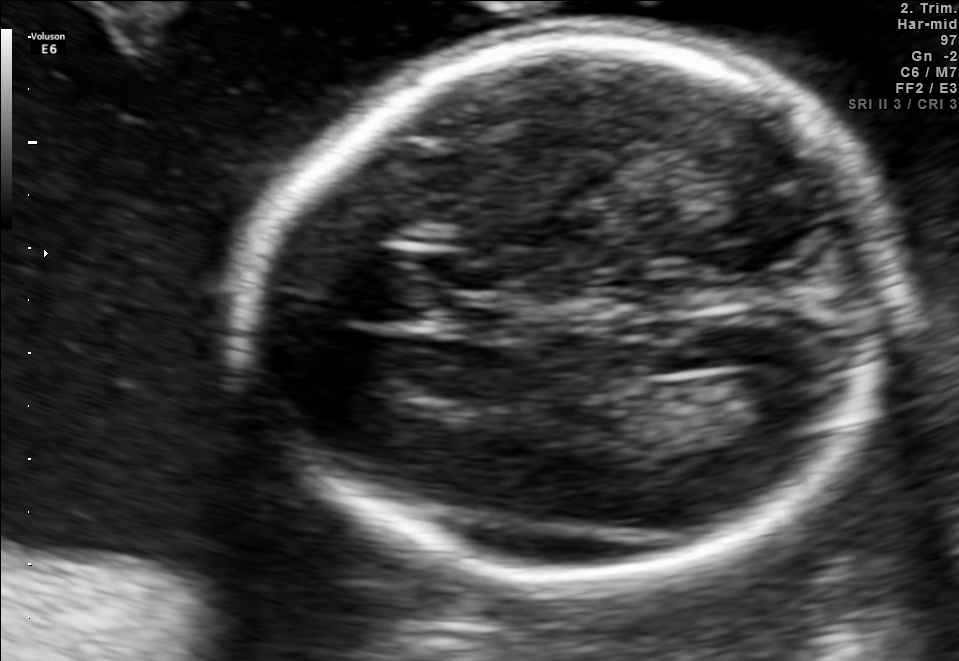
In this fetal brain, trans-ventricular plane, give the bounding box of the cavum septum pellucidum.

[435,294,509,339]